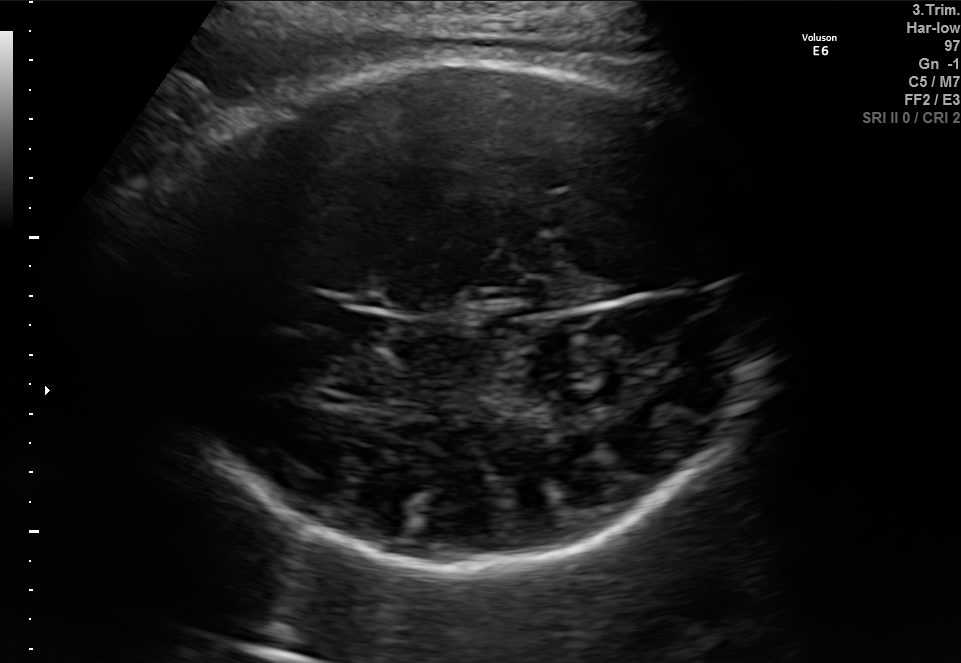
In this fetal brain, trans-thalamic plane, give the bounding box of the fetal head.

[143,63,782,566]